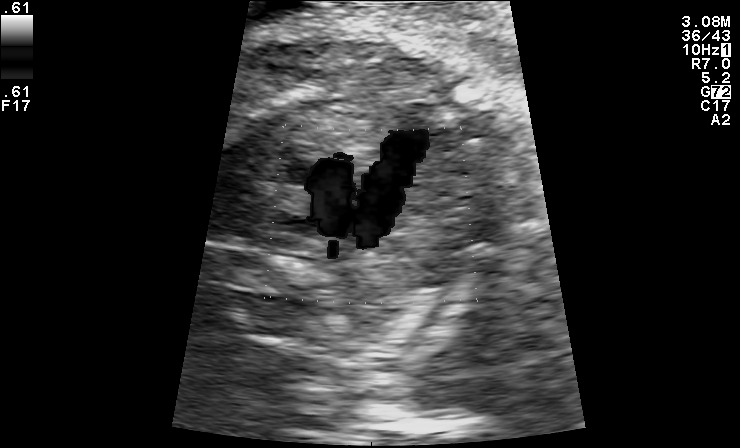
Identify the standard plane in this ultrasound image: fetal abdomen, fetal brain, fetal femur, fetal thorax, maternal cervix, or other. If it's fetal brain and one of the three standard brain planes (trans-thalamic, trans-cerebellum, trans-ventricular), name which.

Other